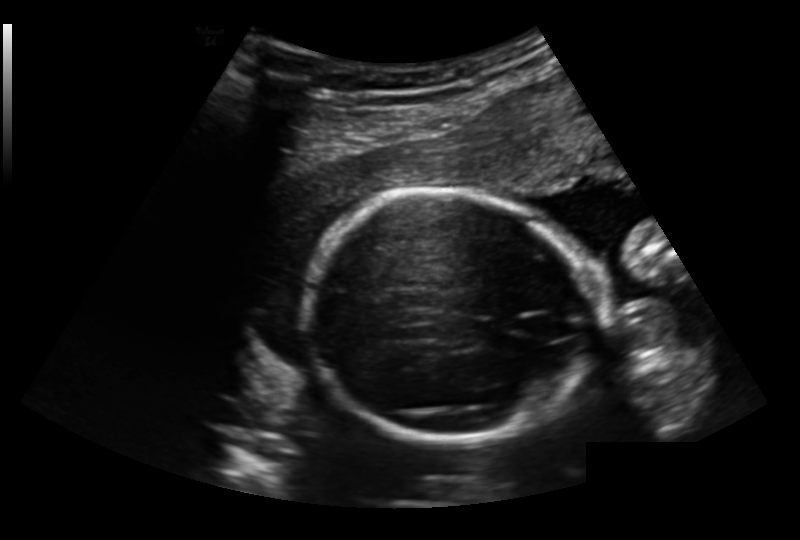
Fetal head ultrasound. Image width: 152.5 mm. Where is the fetal head?

Head bounding box: [304,190,592,444]